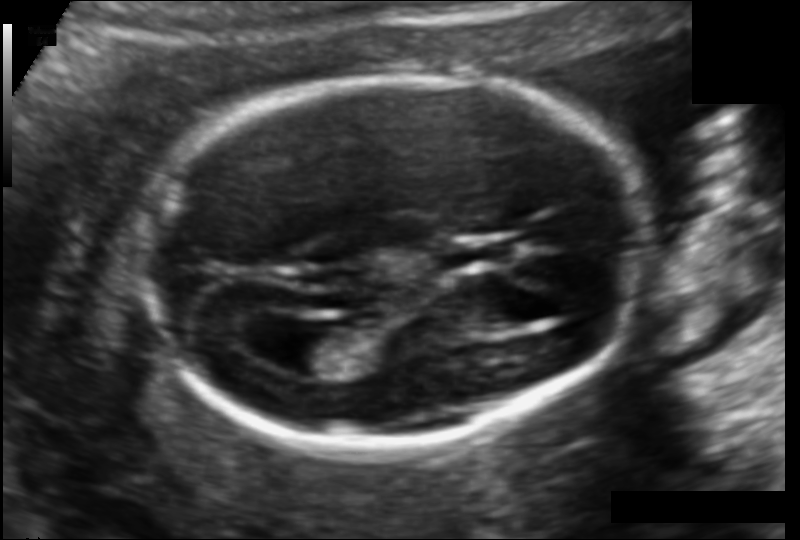
Estimate the fetal head circumference from this 2D ultrasound.

Head circumference: 162.1 mm (image width 91.5 mm).